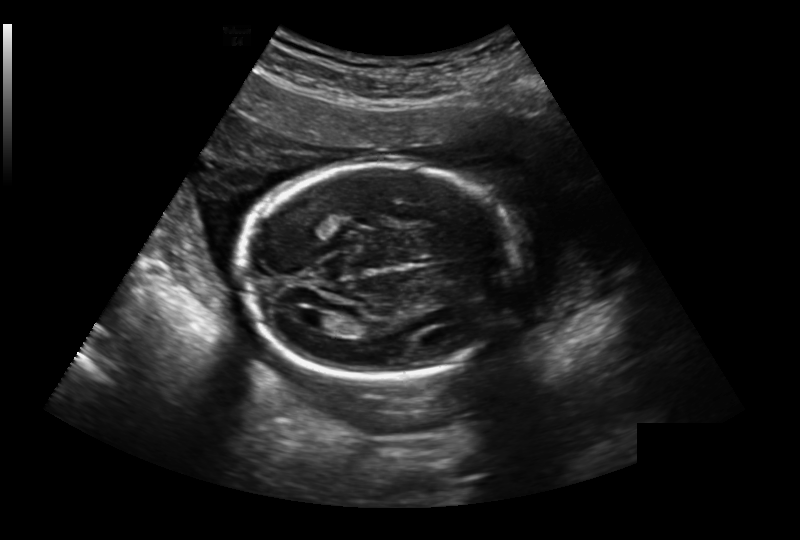
Estimate the fetal head circumference from this 2D ultrasound. Image width: 188.5 mm.

Head circumference: 189.1 mm.